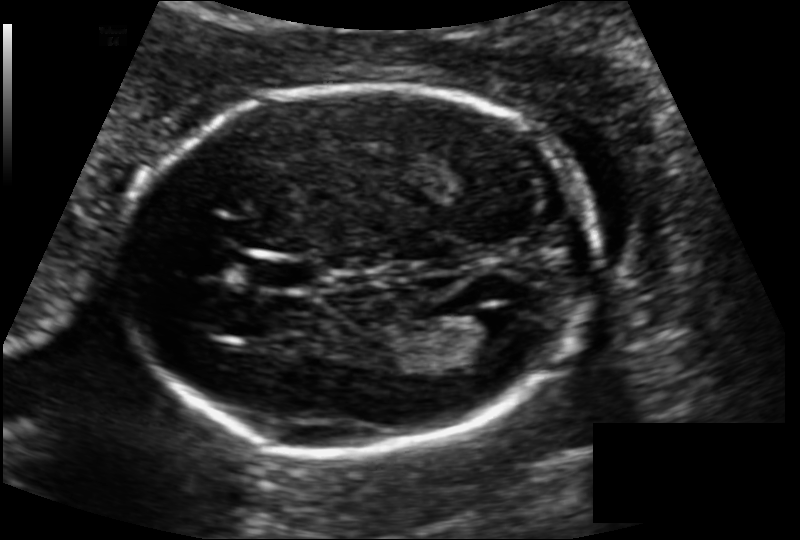
Fetal head ultrasound. Image width: 99.0 mm. Where is the lateral ventricle?

Lateral ventricle bounding box: [444,314,526,368]